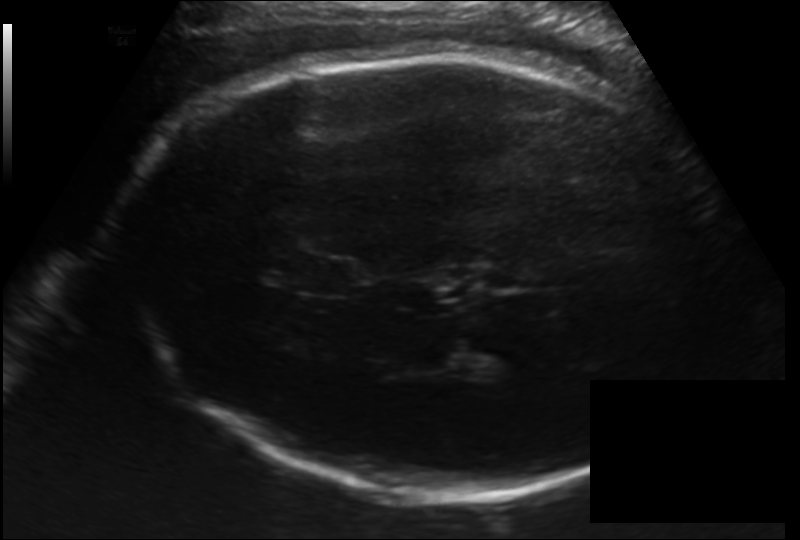
Fetal head ultrasound. Image width: 153.4 mm. Locate the fetal head and, if visible, the cavum septum pellucidum (CSP) and lateral ventricle (LV). Give bounding boxes as [x1,y1,x2,y2].

Head: [118,51,727,497]
CSP: [286,251,362,299]